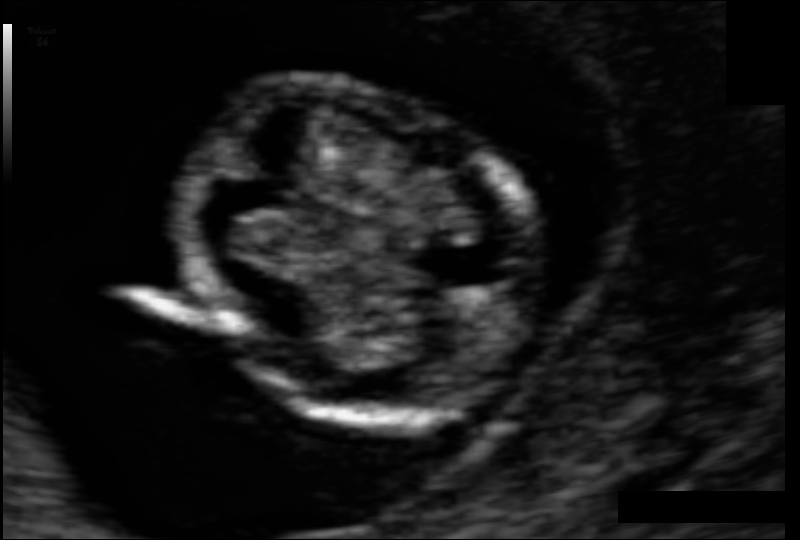
Fetal head ultrasound. Image width: 47.3 mm. Give [x1,y1,x2,y2] bounding boxes for each visible structure among: fetal head, CSP, LV.

Head: [174,83,541,419]